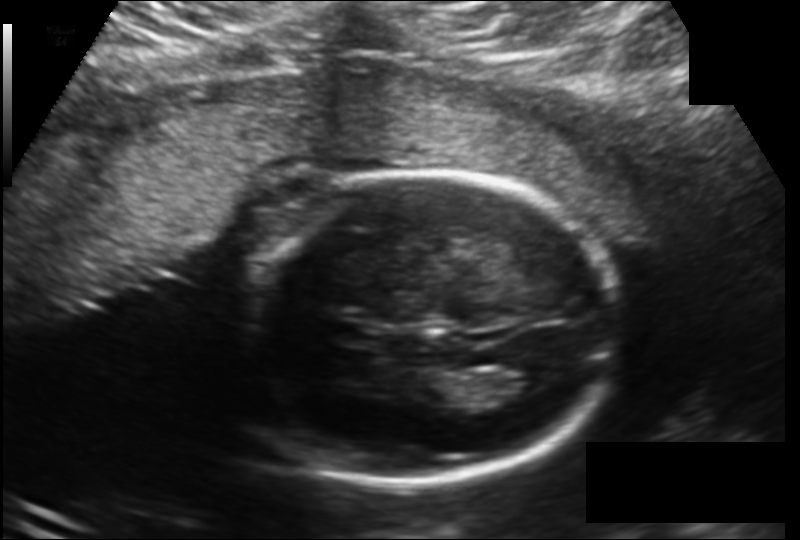
Estimate the fetal head circumference from this 2D ultrasound. Image width: 132.4 mm.

Head circumference: 181.6 mm.